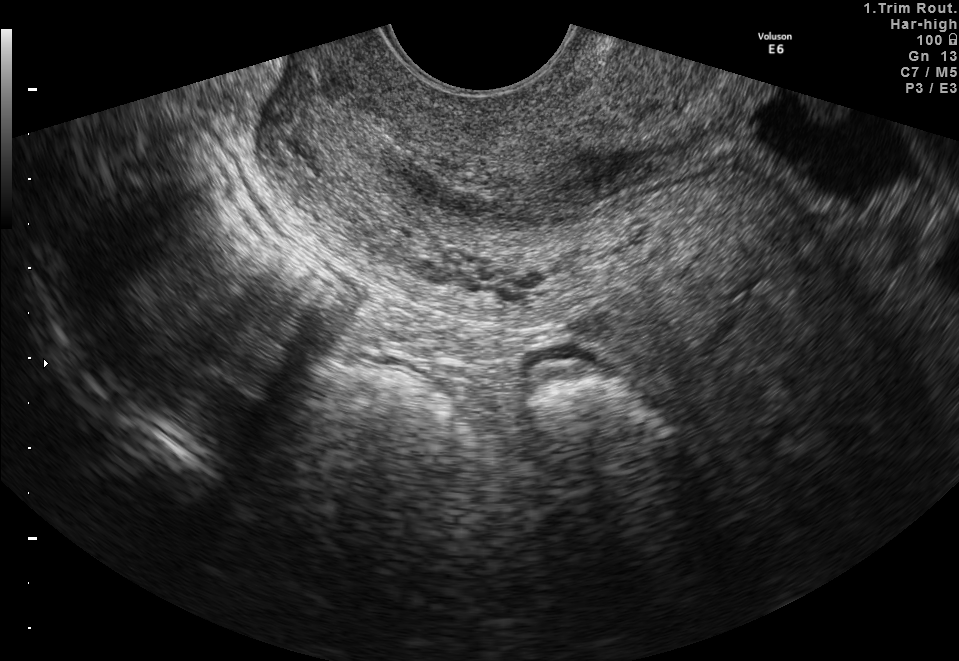
Classify this ultrasound image as one of these — fetal abdomen, fetal brain, fetal femur, fetal thorax, maternal cervix, or other. If it's fetal brain and one of the three standard brain planes (trans-thalamic, trans-cerebellum, trans-ventricular), name which.

Maternal cervix